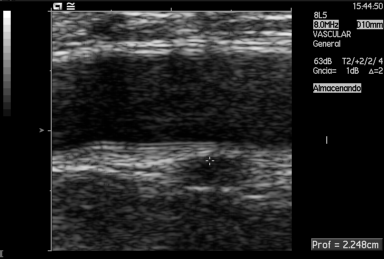
This is a 2D ultrasound frame. Does it show fetal abdomen, fetal brain, fetal femur, fetal thorax, maternal cervix, or other? If it's fetal brain and one of the three standard brain planes (trans-thalamic, trans-cerebellum, trans-ventricular), name which.

Other